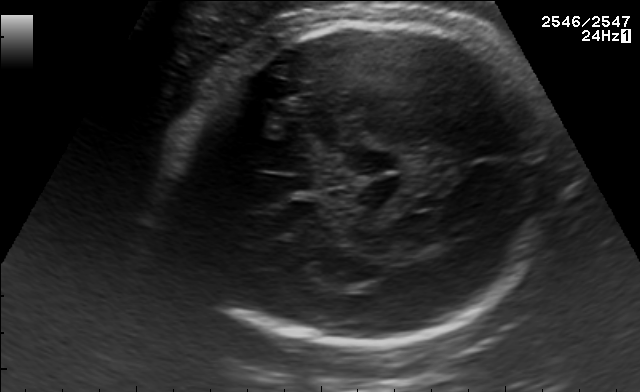
In this fetal brain, trans-thalamic plane, give the bounding box of the fetal head.

[178,14,554,346]